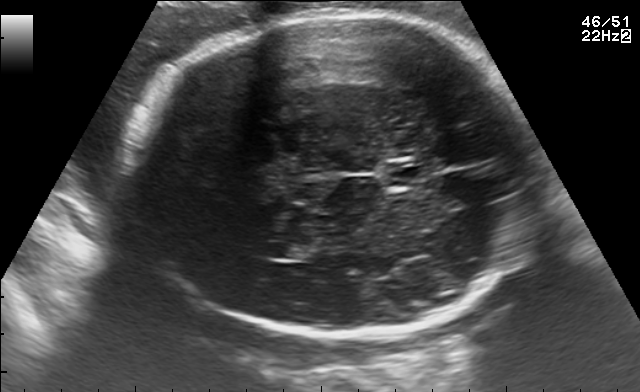
In this fetal brain, trans-thalamic plane, give the bounding box of the fetal head.

[125,17,539,336]